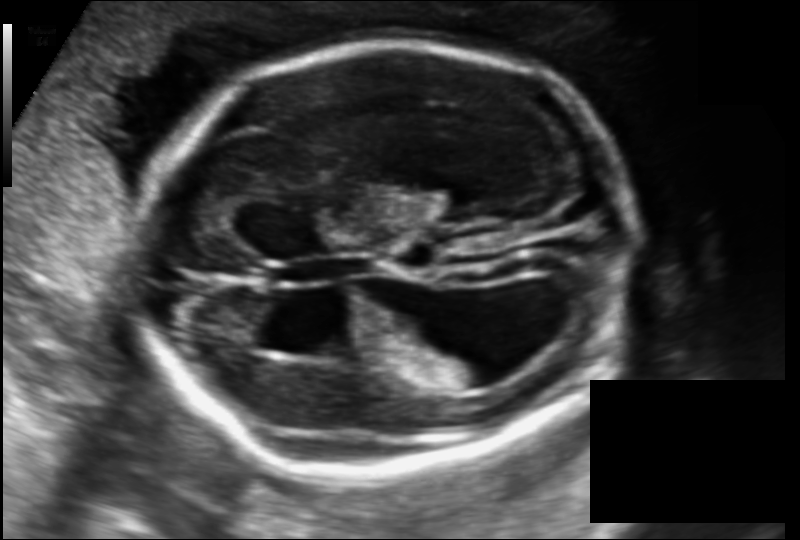
Fetal head ultrasound. Image width: 112.8 mm. Where is the fetal head?

Head bounding box: [133,44,635,466]